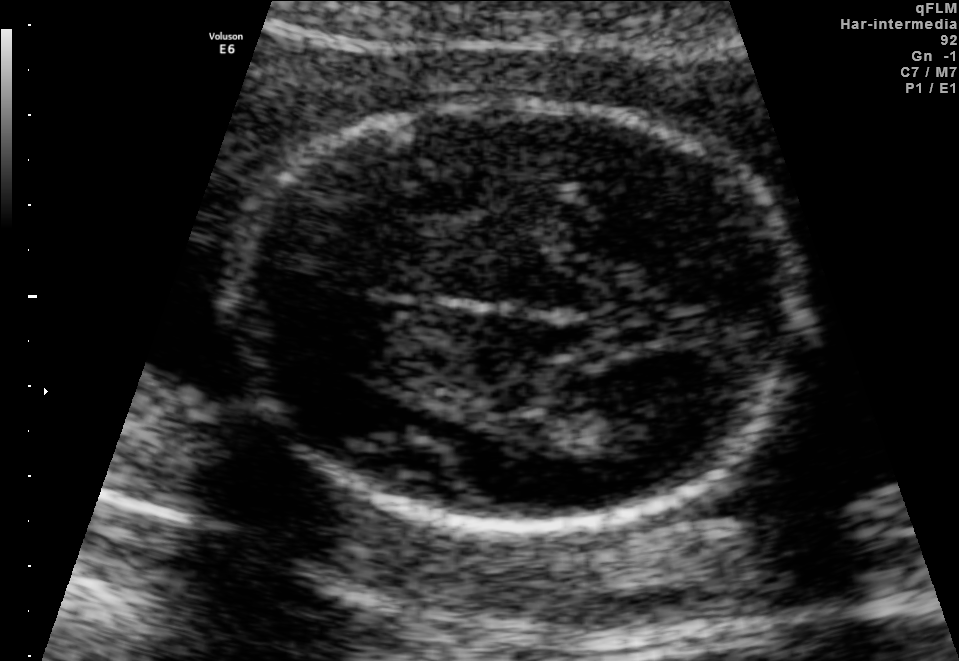
Fetal brain, trans-thalamic plane. Locate the lateral ventricle.

Lateral ventricle: [575,395,690,463]